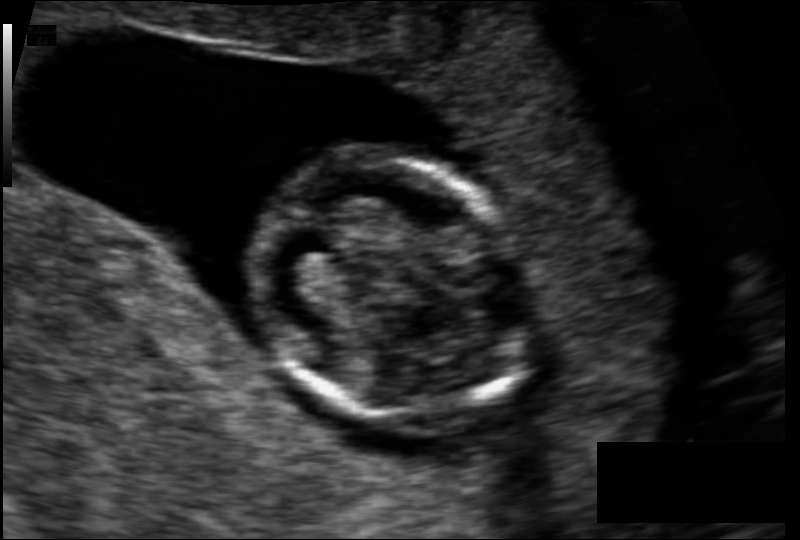
Fetal head ultrasound. Image width: 75.6 mm. Give [x1,y1,x2,y2] bounding boxes for each visible structure among: fetal head, CSP, LV.

Head: [254,153,528,423]